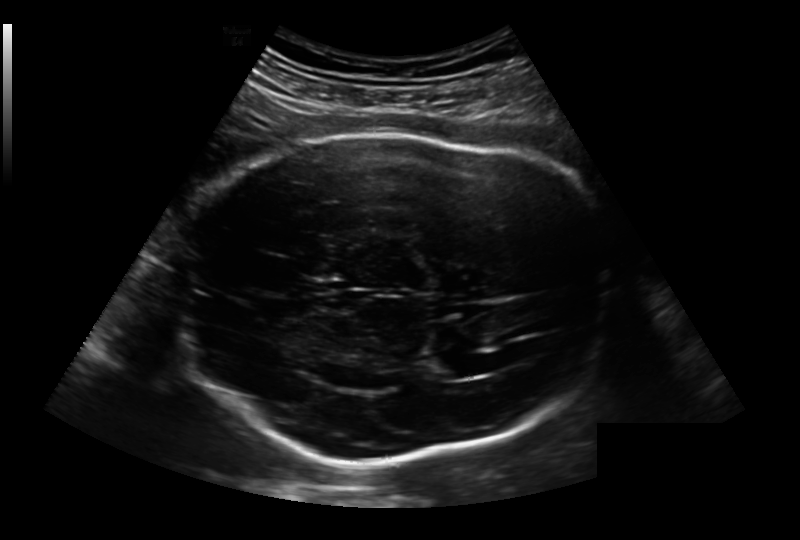
Fetal head ultrasound. Image width: 188.6 mm. Locate the fetal head and, if visible, the cavum septum pellucidum (CSP) and lateral ventricle (LV). Give bounding boxes as [x1,y1,x2,y2].

Head: [170,136,611,462]
Lateral ventricle: [425,352,476,381]